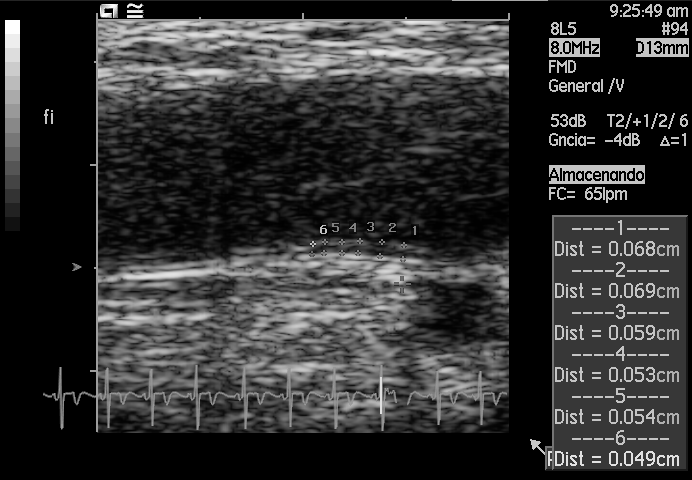
Classify this ultrasound image as one of these — fetal abdomen, fetal brain, fetal femur, fetal thorax, maternal cervix, or other. If it's fetal brain and one of the three standard brain planes (trans-thalamic, trans-cerebellum, trans-ventricular), name which.

Other